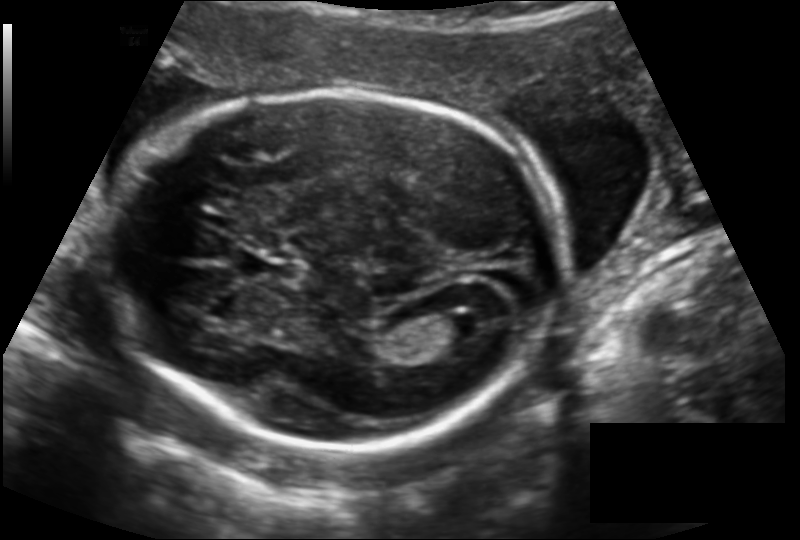
In this fetal head ultrasound, give the bounding box of the fetal head. Image width: 113.5 mm.

[133,93,555,445]